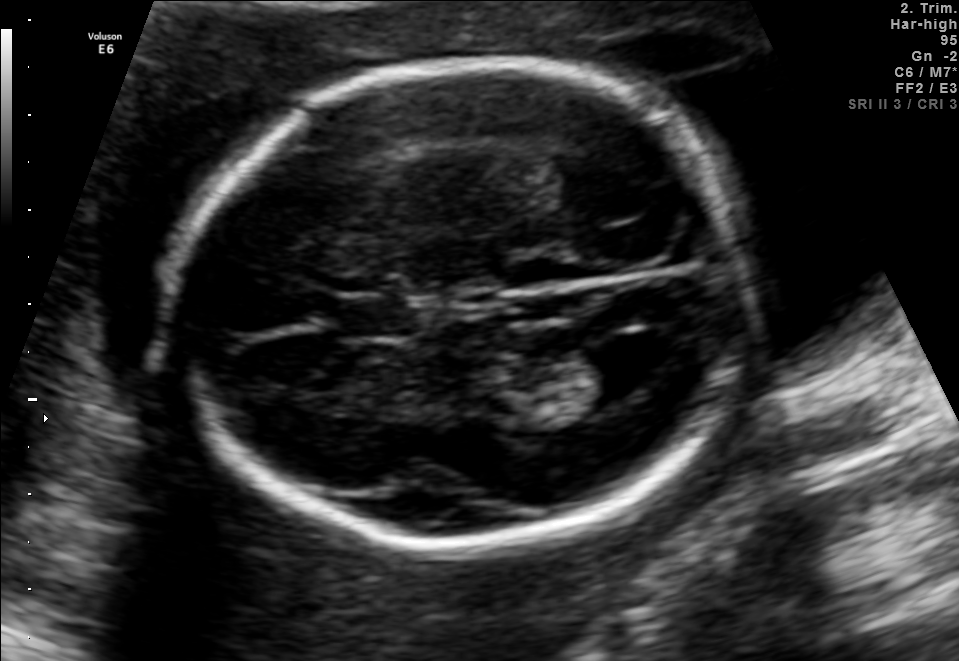
Fetal brain, trans-ventricular plane. Where is the cavum septum pellucidum?

CSP bounding box: [318,294,424,342]